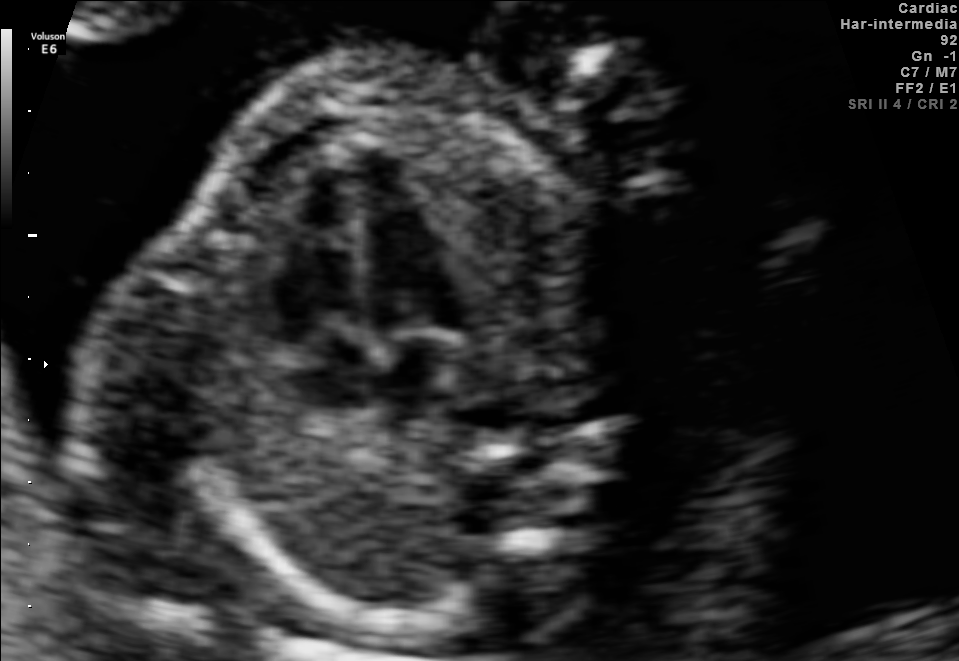
Classify this ultrasound image as one of these — fetal abdomen, fetal brain, fetal femur, fetal thorax, maternal cervix, or other. If it's fetal brain and one of the three standard brain planes (trans-thalamic, trans-cerebellum, trans-ventricular), name which.

Fetal thorax